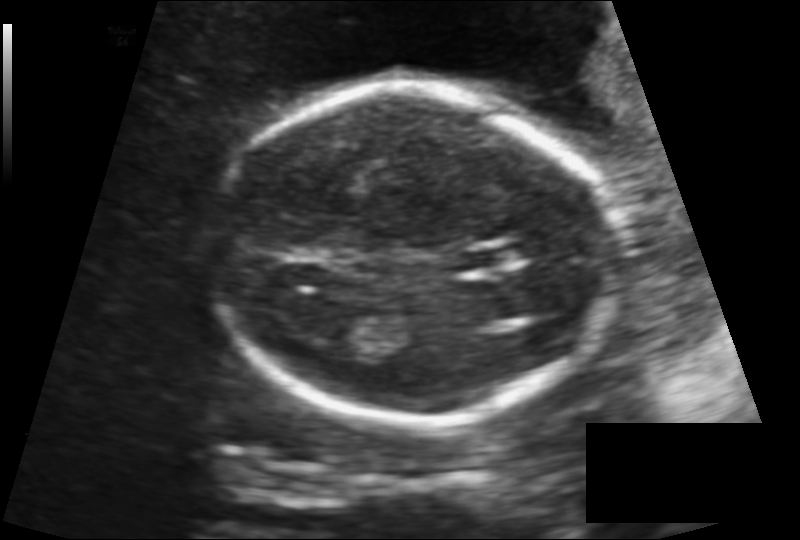
Measure the fetal head circumference shown in this ultrasound image. Image width: 110.1 mm.

Head circumference: 168.3 mm.